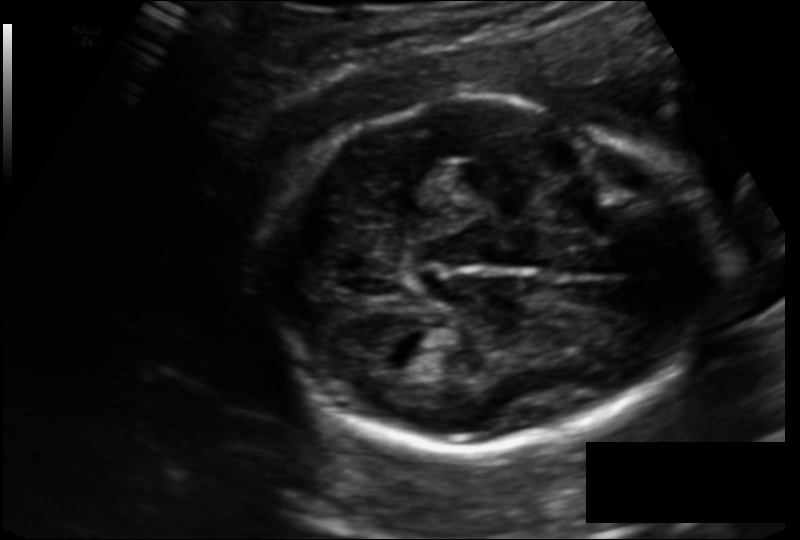
What is the fetal head circumference? Image width is 107.7 mm.

180.0 mm